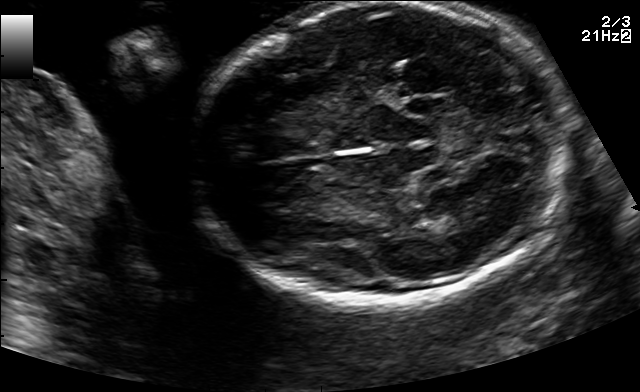
Identify the standard plane in this ultrasound image: fetal abdomen, fetal brain, fetal femur, fetal thorax, maternal cervix, or other. If it's fetal brain and one of the three standard brain planes (trans-thalamic, trans-cerebellum, trans-ventricular), name which.

Fetal brain (trans-thalamic plane)